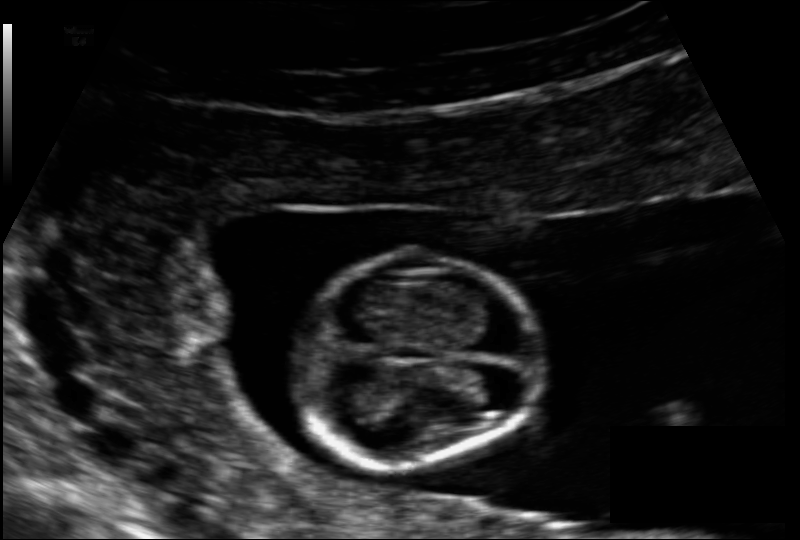
Estimate the fetal head circumference from this 2D ultrasound.

Head circumference: 69.0 mm (image width 73.0 mm).